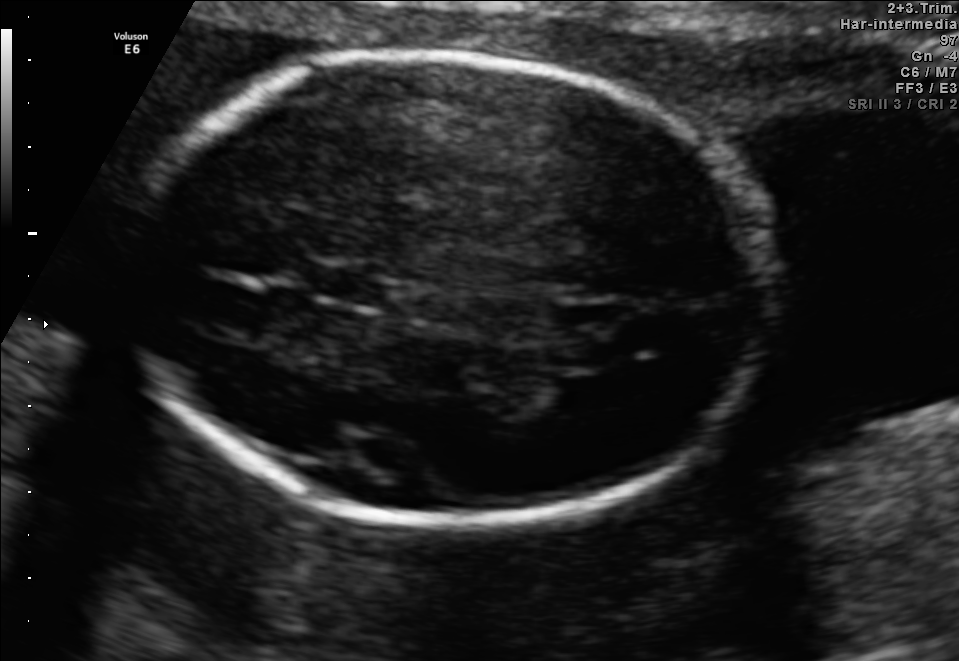
Fetal brain, trans-thalamic plane. Locate the fetal head and, if visible, the cavum septum pellucidum (CSP) and lateral ventricle (LV). Give bounding boxes as [x1,y1,x2,y2].

Head: [123,54,770,523]
CSP: [313,261,388,311]